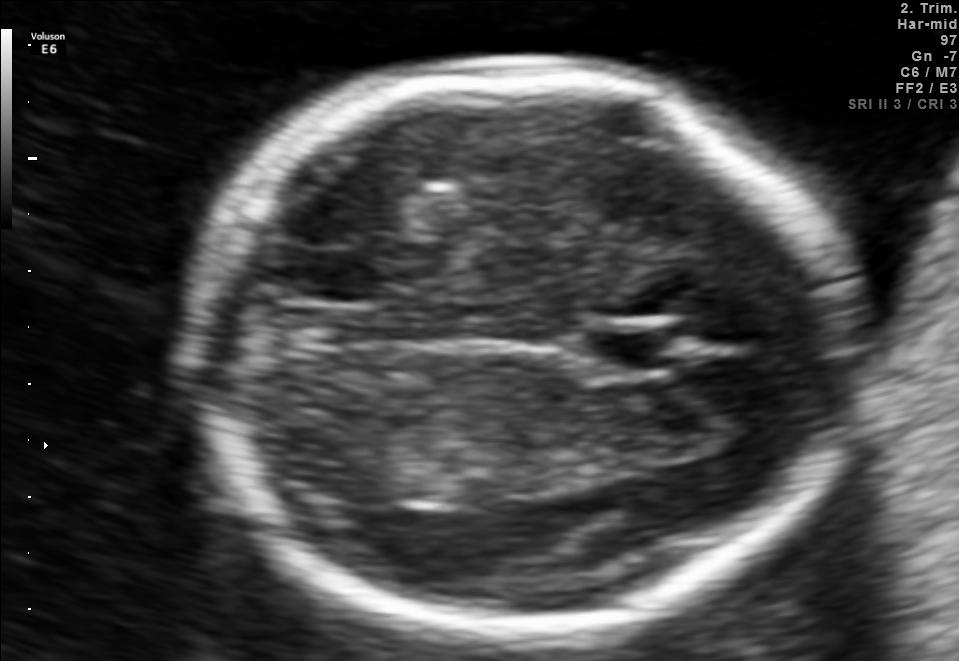
Fetal brain, trans-thalamic plane. Locate the fetal head.

Head: [187,66,852,647]